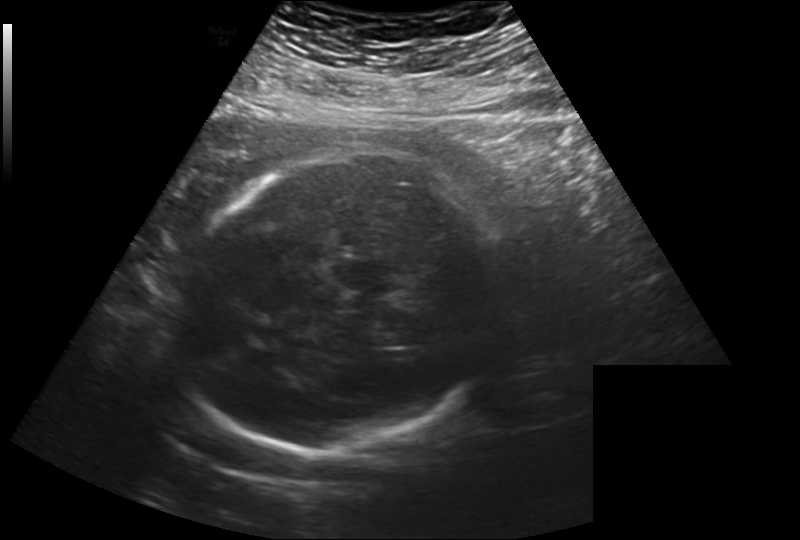
In this fetal head ultrasound, give bounding boxes for the head outline, cavum septum pellucidum (CSP), and lateral ventricle (LV), where visible. Image width: 208.0 mm.

Head: [177,154,500,453]